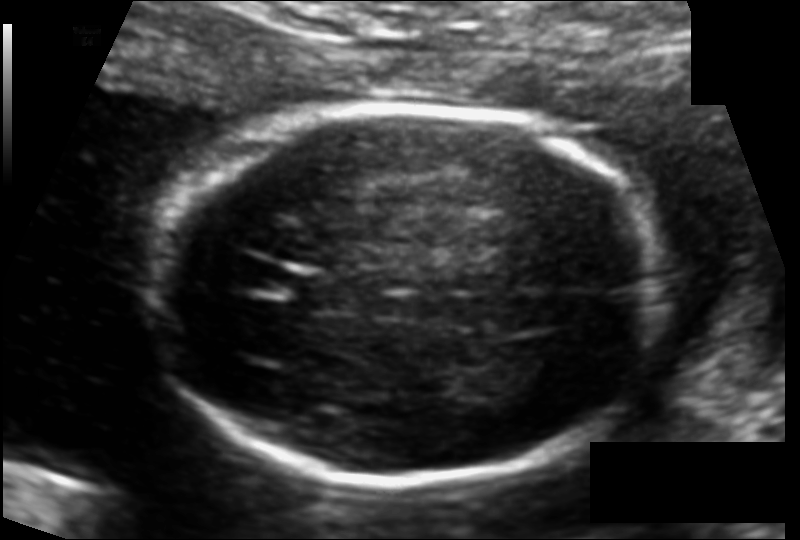
Fetal head ultrasound. Image width: 92.3 mm. Where is the fetal head?

Head bounding box: [157,109,658,483]